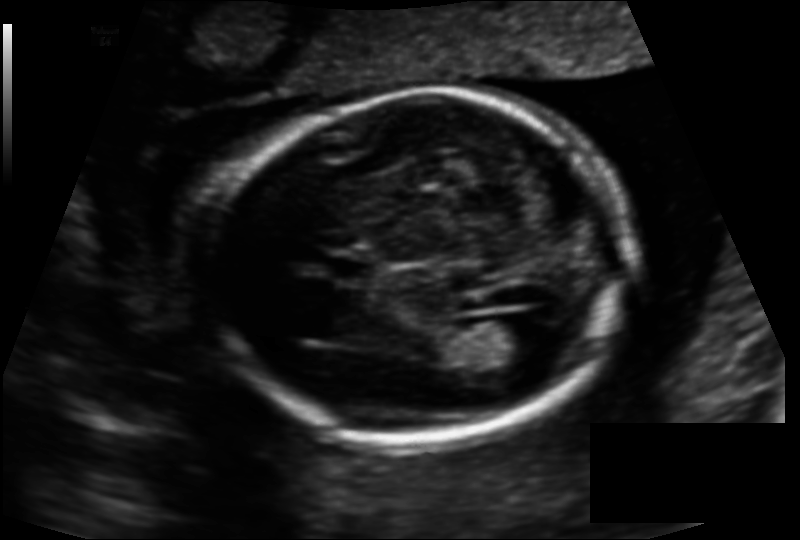
Estimate the fetal head circumference from this 2D ultrasound. Image width: 107.3 mm.

Head circumference: 166.8 mm.